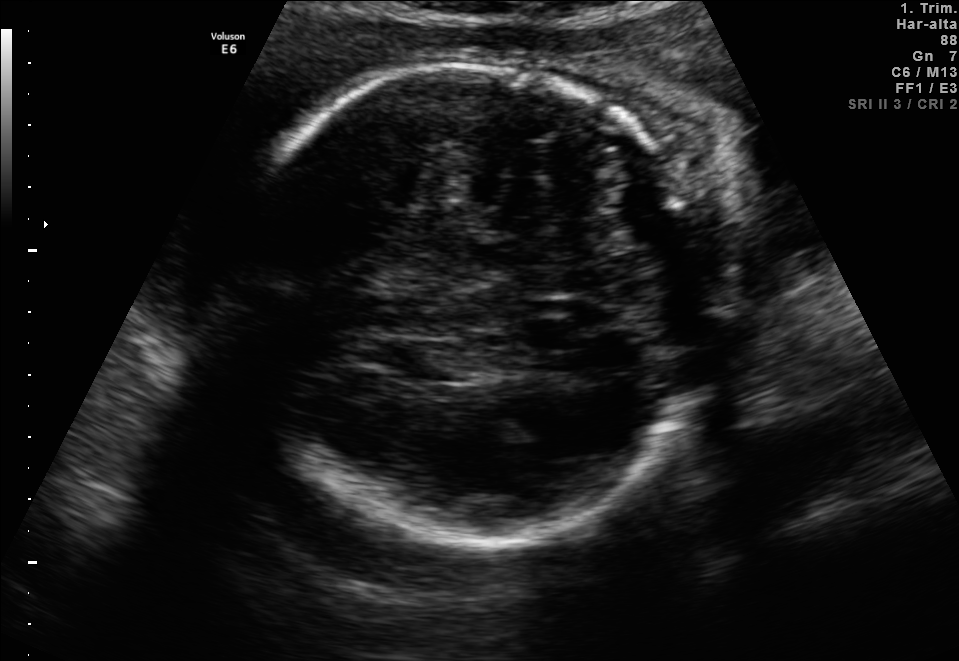
Fetal brain, trans-thalamic plane. Locate the fetal head and, if visible, the cavum septum pellucidum (CSP) and lateral ventricle (LV). Give bounding boxes as [x1,y1,x2,y2].

Head: [227,63,708,544]